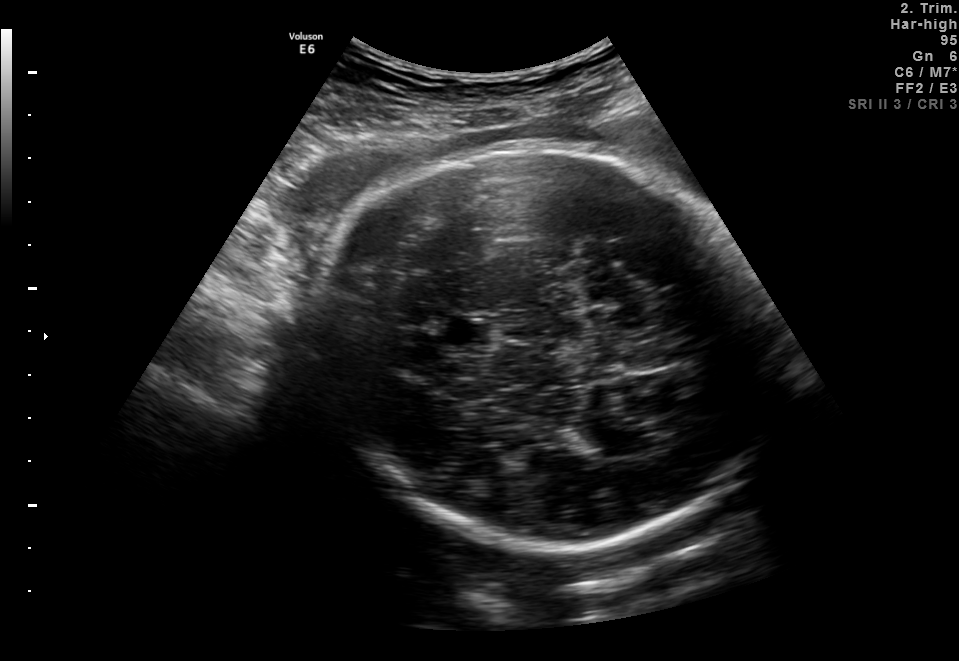
Fetal brain, trans-thalamic plane. Where is the lateral ventricle?

Lateral ventricle bounding box: [563,421,624,454]